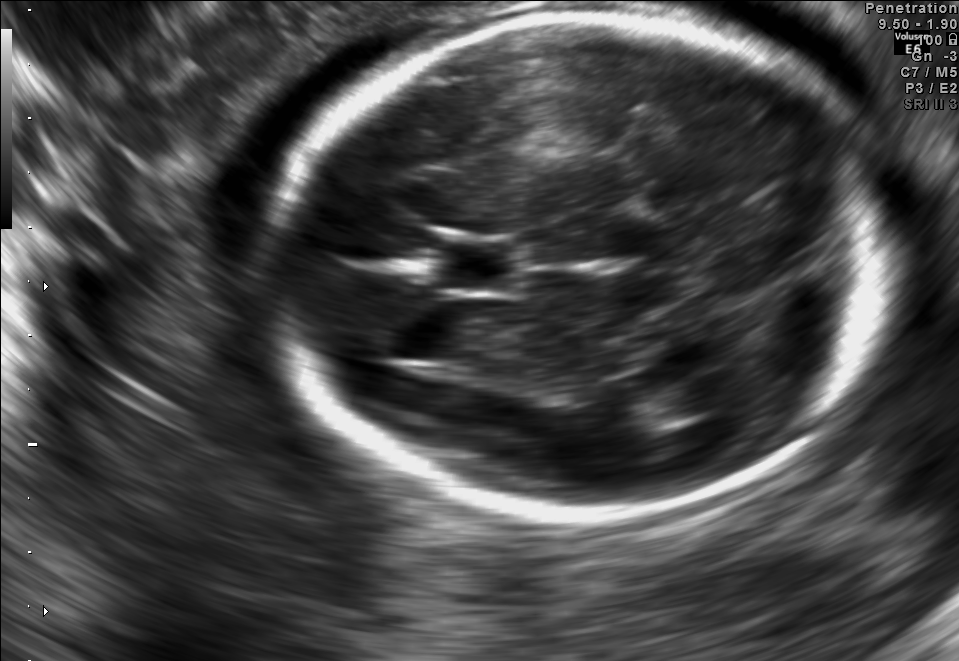
Fetal brain, trans-thalamic plane. Where is the cavum septum pellucidum?

CSP bounding box: [440,244,514,287]